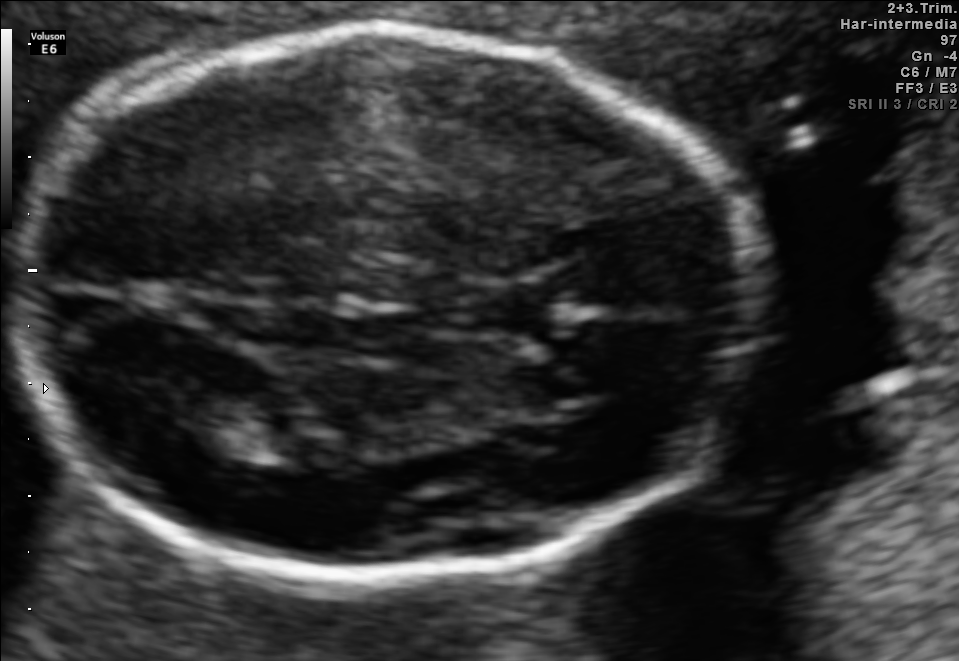
In this fetal brain, trans-thalamic plane, give the bounding box of the lateral ventricle.

[148,372,260,460]